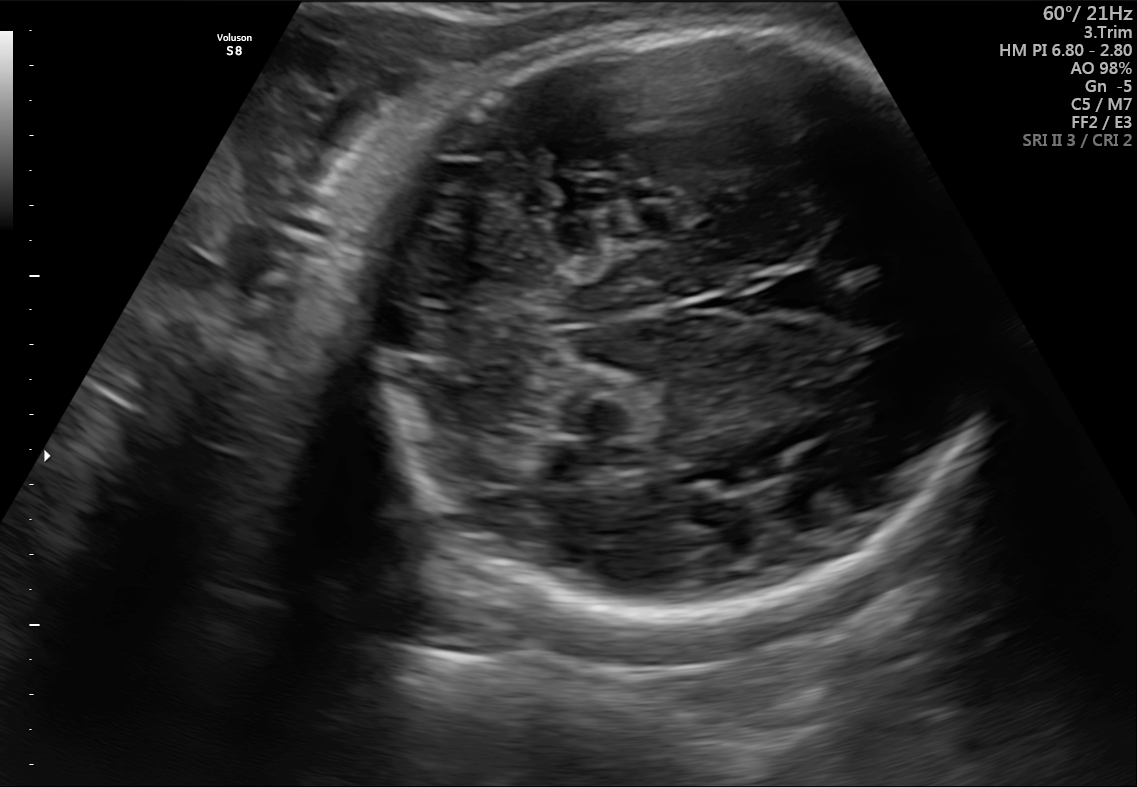
In this fetal brain, trans-cerebellum plane, give the bounding box of the cavum septum pellucidum.

[761,262,841,319]